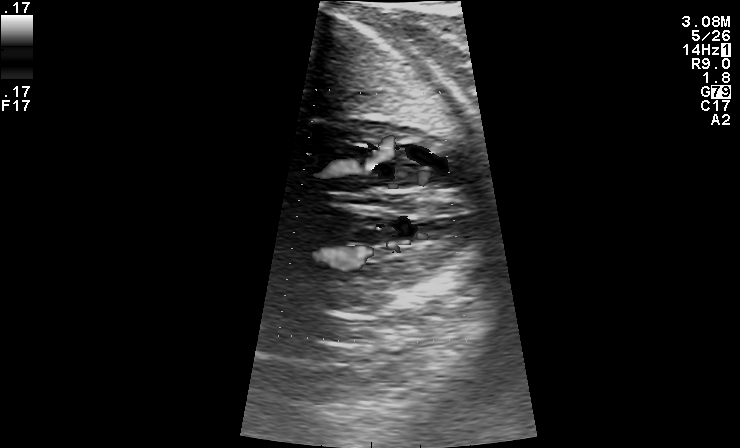
Identify the standard plane in this ultrasound image: fetal abdomen, fetal brain, fetal femur, fetal thorax, maternal cervix, or other. If it's fetal brain and one of the three standard brain planes (trans-thalamic, trans-cerebellum, trans-ventricular), name which.

Other